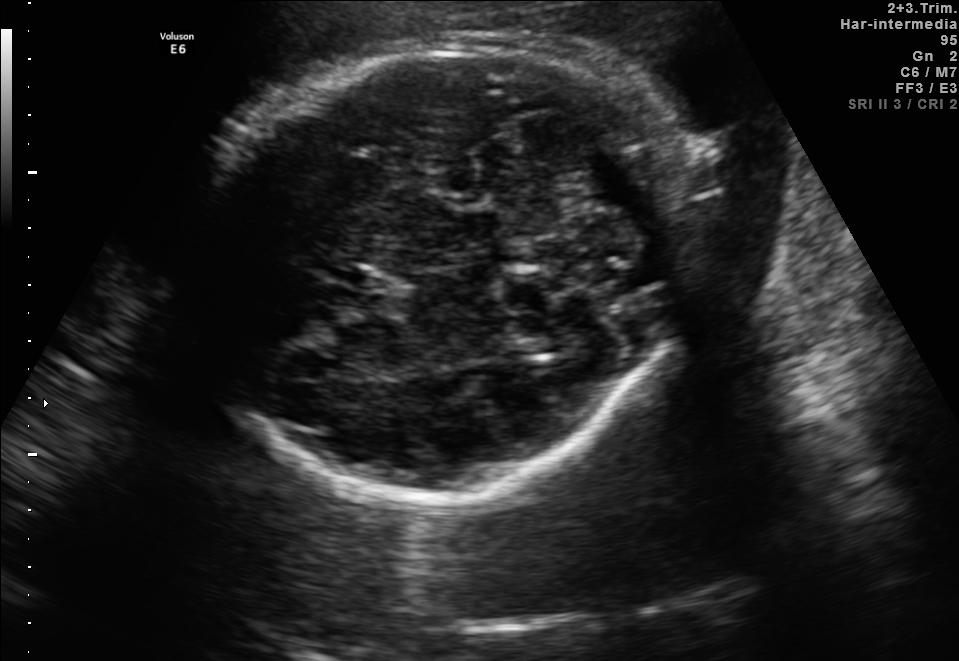
This is a 2D ultrasound frame. Does it show fetal abdomen, fetal brain, fetal femur, fetal thorax, maternal cervix, or other? If it's fetal brain and one of the three standard brain planes (trans-thalamic, trans-cerebellum, trans-ventricular), name which.

Fetal brain (trans-cerebellum plane)